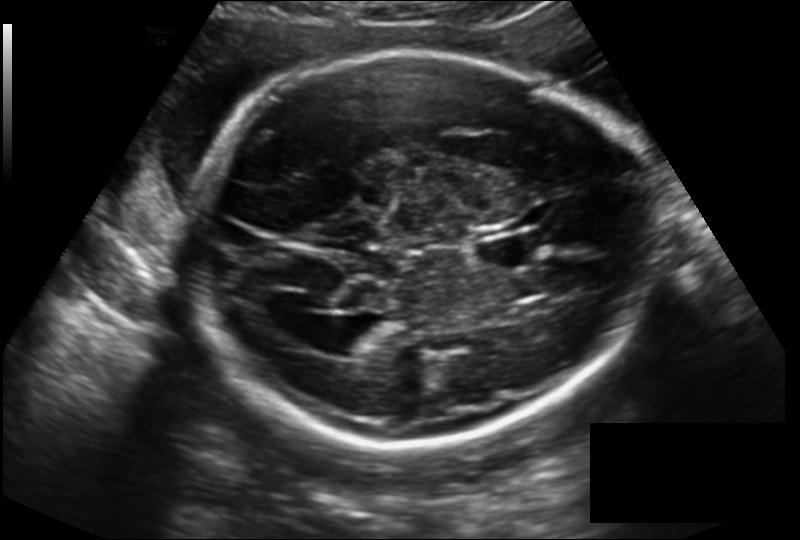
Fetal head ultrasound. Image width: 155.0 mm. Locate the cavum septum pellucidum.

CSP: [473,225,546,277]